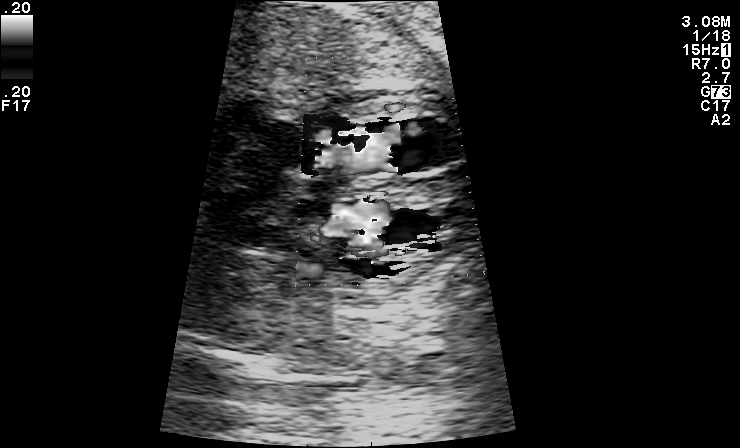
Classify this ultrasound image as one of these — fetal abdomen, fetal brain, fetal femur, fetal thorax, maternal cervix, or other. If it's fetal brain and one of the three standard brain planes (trans-thalamic, trans-cerebellum, trans-ventricular), name which.

Other